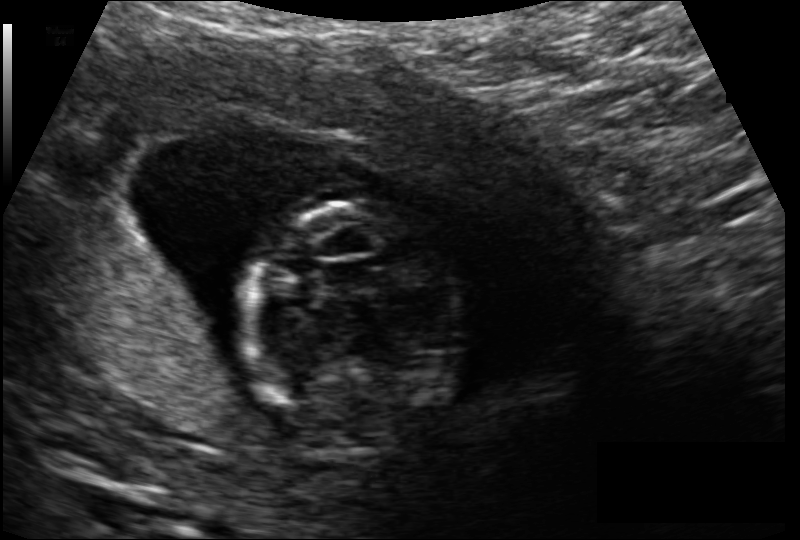
Estimate the fetal head circumference from this 2D ultrasound. Image width: 94.0 mm.

Head circumference: 95.7 mm.